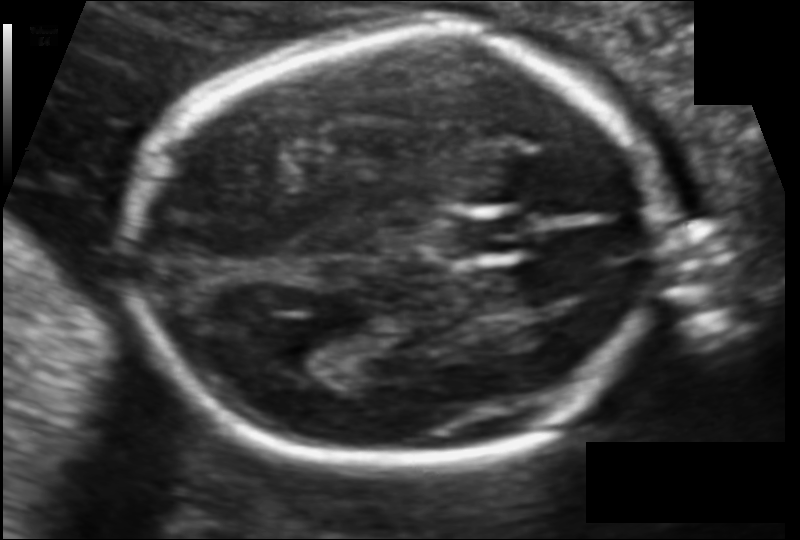
Fetal head ultrasound. Image width: 84.9 mm. Locate the cavum septum pellucidum.

CSP: [451,212,527,260]